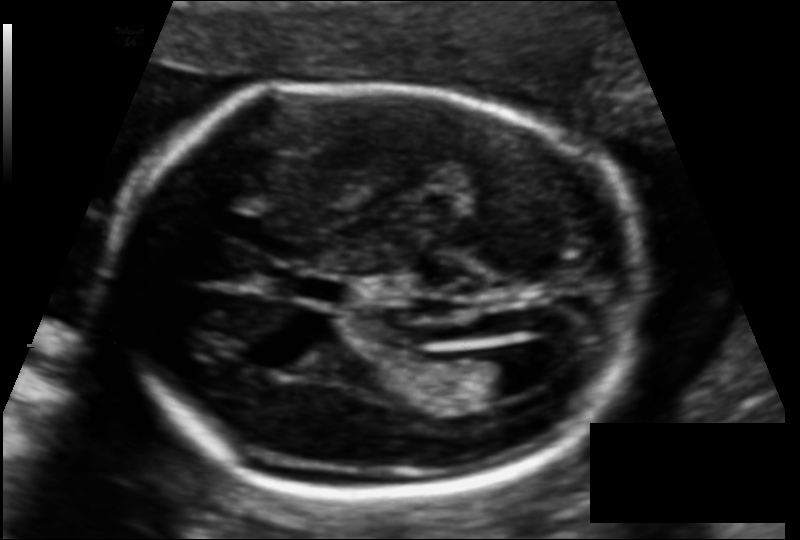
In this fetal head ultrasound, give bounding boxes for the head outline, cavum septum pellucidum (CSP), and lateral ventricle (LV), where visible. Image width: 92.4 mm.

Head: [105,87,647,493]
CSP: [284,270,347,307]
Lateral ventricle: [451,347,537,406]